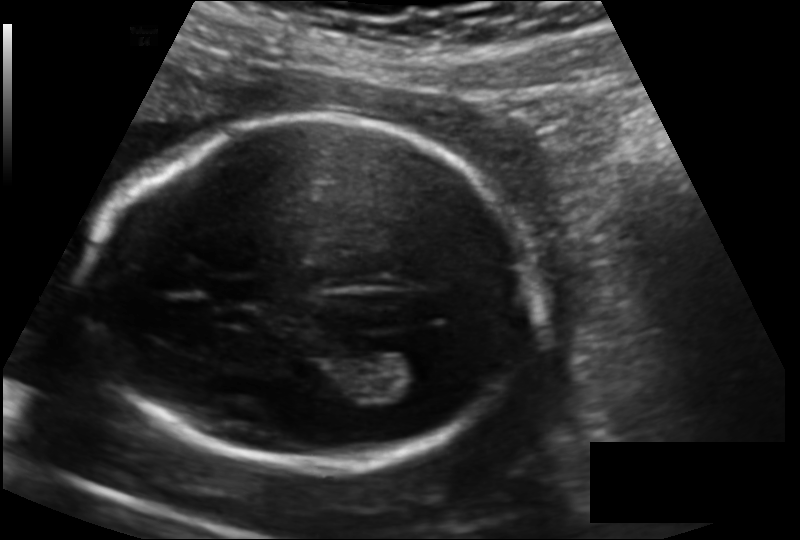
Fetal head ultrasound. Image width: 111.4 mm. Locate the lateral ventricle.

Lateral ventricle: [372,346,445,400]